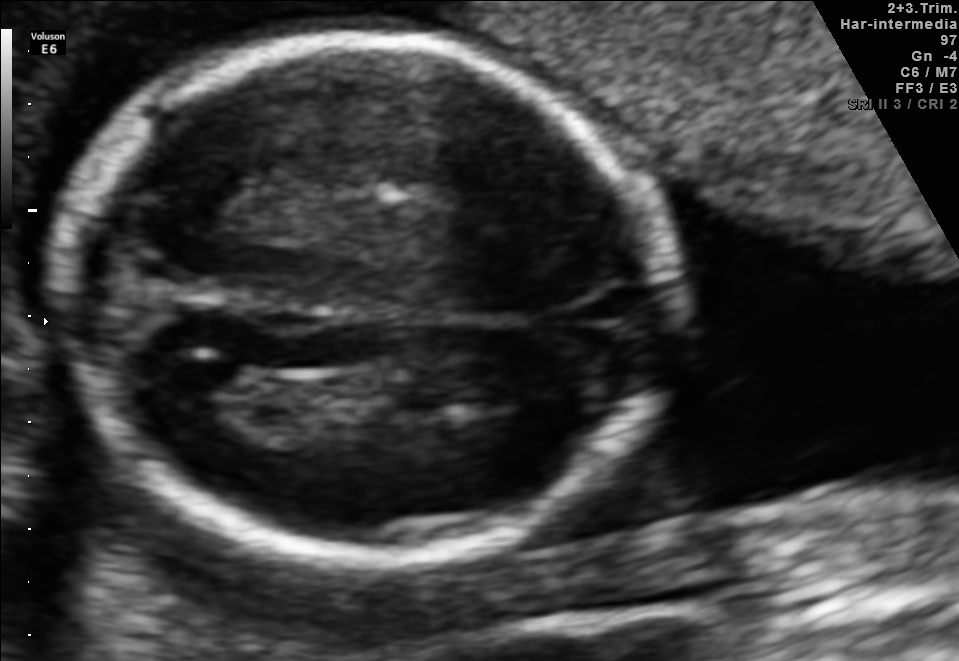
Fetal brain, trans-thalamic plane. Where is the fetal head?

Head bounding box: [60,38,671,559]